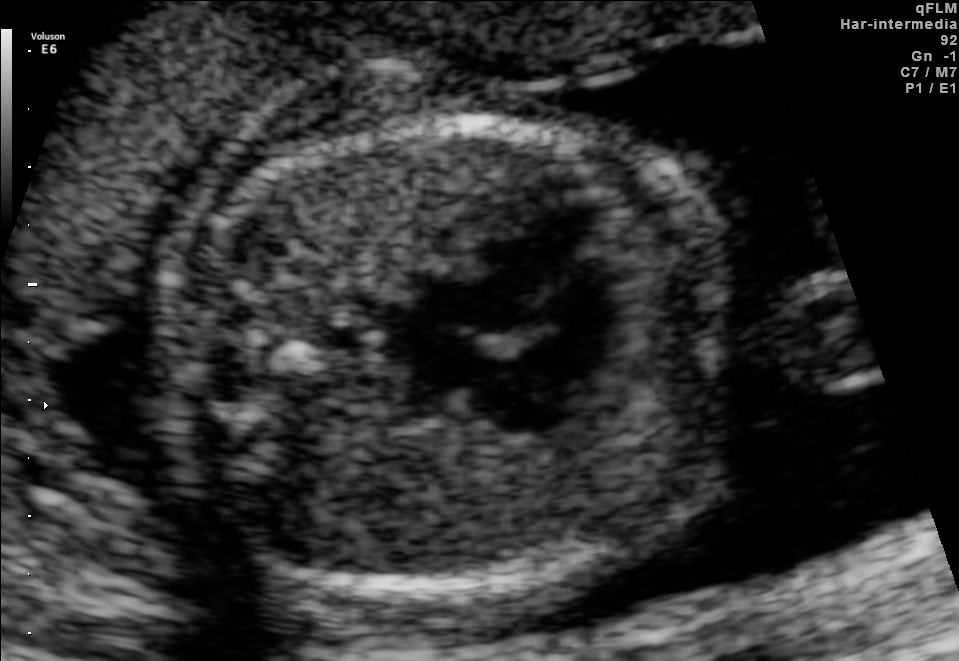
This is a 2D ultrasound frame. Does it show fetal abdomen, fetal brain, fetal femur, fetal thorax, maternal cervix, or other? If it's fetal brain and one of the three standard brain planes (trans-thalamic, trans-cerebellum, trans-ventricular), name which.

Fetal thorax